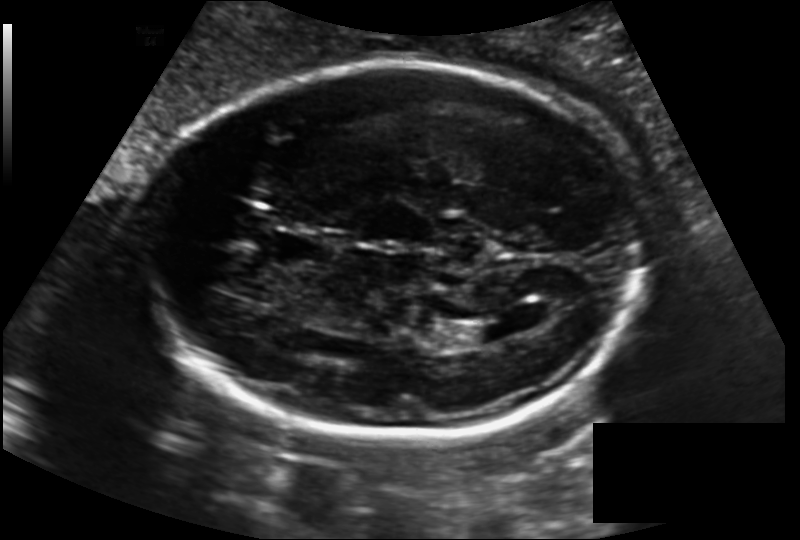
Estimate the fetal head circumference from this 2D ultrasound.

Head circumference: 231.9 mm (image width 130.6 mm).